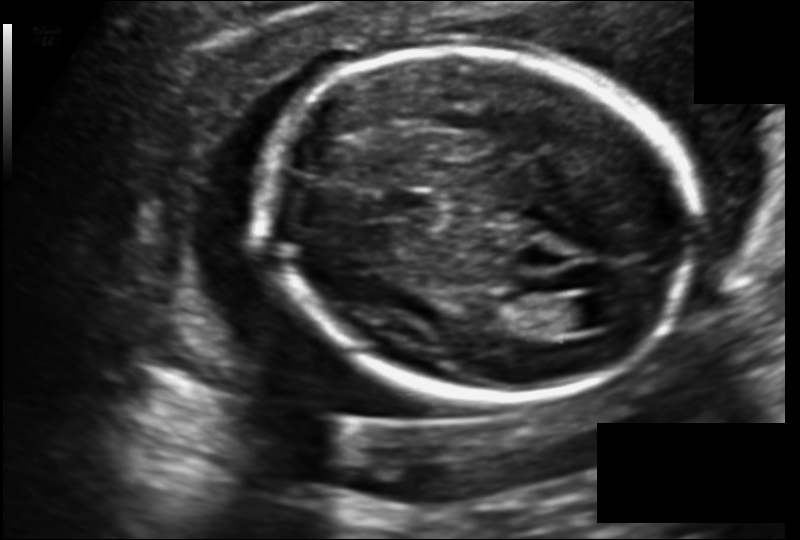
Fetal head ultrasound. Image width: 111.6 mm. Where is the lateral ventricle?

Lateral ventricle bounding box: [544,294,605,336]